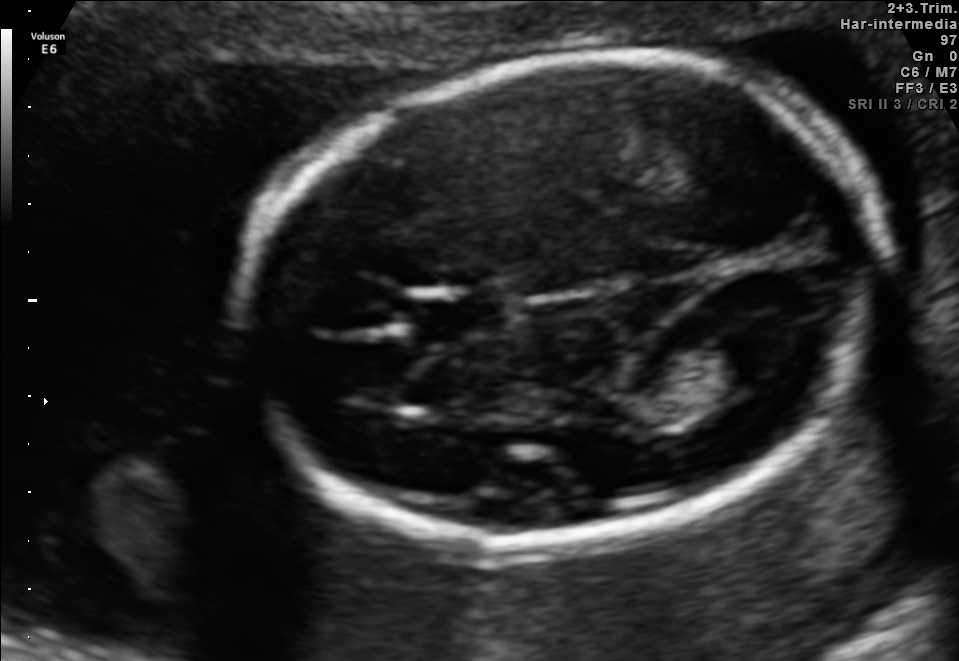
Fetal brain, trans-ventricular plane. Locate the cavum septum pellucidum.

CSP: [407,287,521,345]